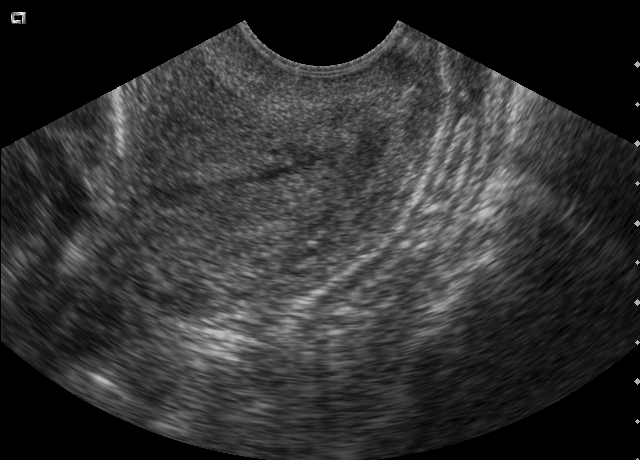
This is a 2D ultrasound frame. Does it show fetal abdomen, fetal brain, fetal femur, fetal thorax, maternal cervix, or other? If it's fetal brain and one of the three standard brain planes (trans-thalamic, trans-cerebellum, trans-ventricular), name which.

Maternal cervix